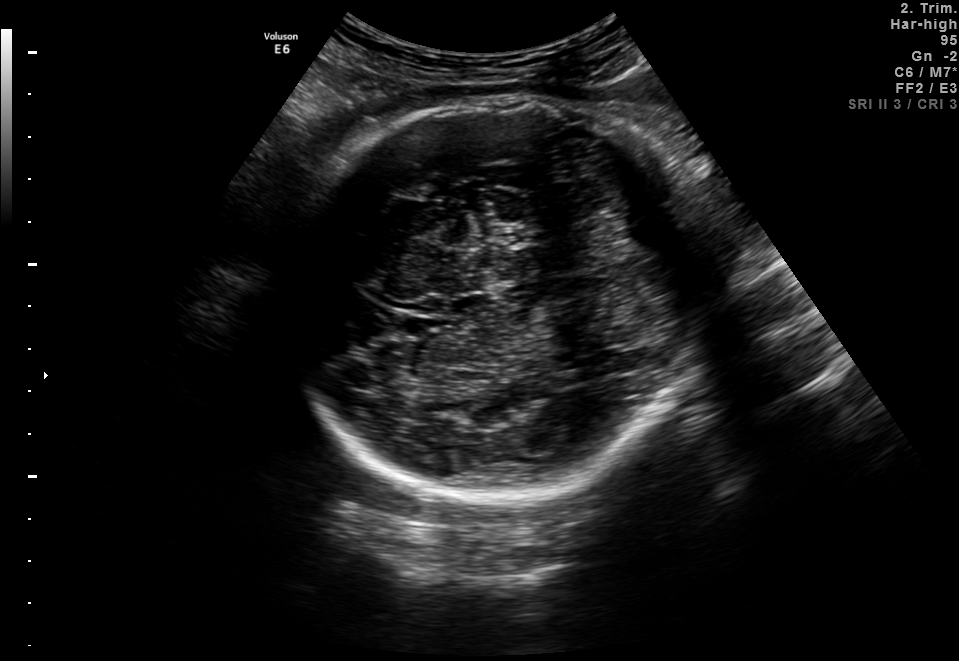
Fetal brain, trans-thalamic plane. Where is the fetal head?

Head bounding box: [281,99,706,496]